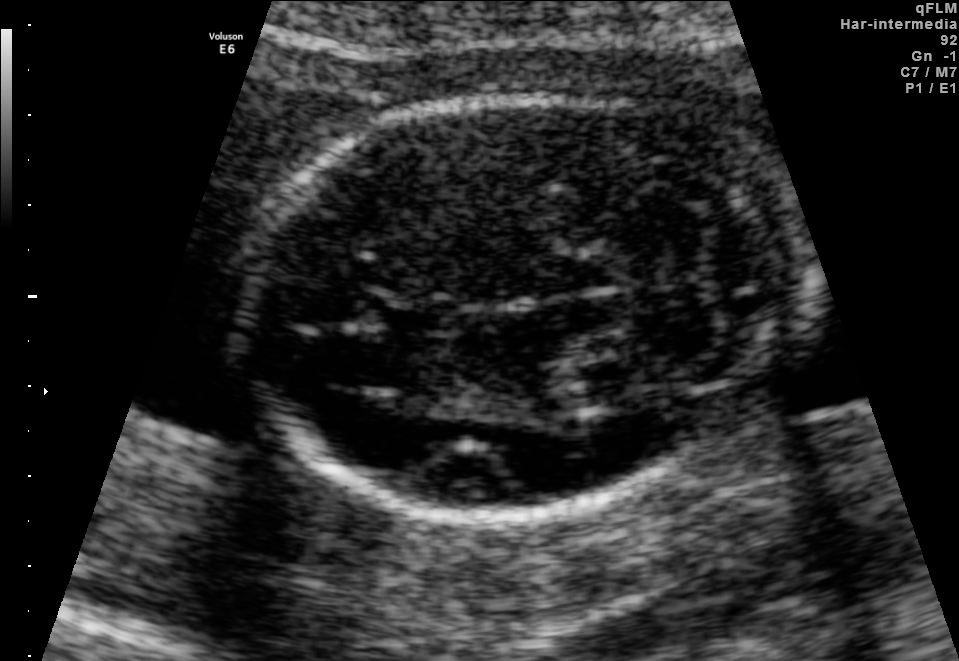
In this fetal brain, trans-cerebellum plane, give bounding boxes for the head outline, cavum septum pellucidum (CSP), and lateral ventricle (LV), where visible.

Head: [249,95,810,516]
CSP: [365,295,448,337]